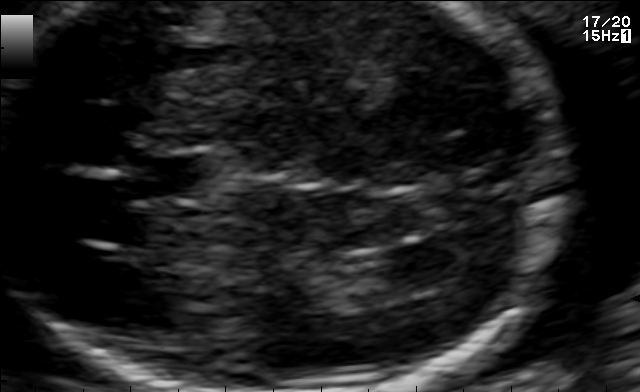
Fetal brain, trans-ventricular plane. Locate the cavum septum pellucidum (CSP) and lateral ventricle (LV), if visible. Give bounding boxes as [x1,y1,x2,y2].

CSP: [130,157,201,197]
Lateral ventricle: [374,231,477,298]